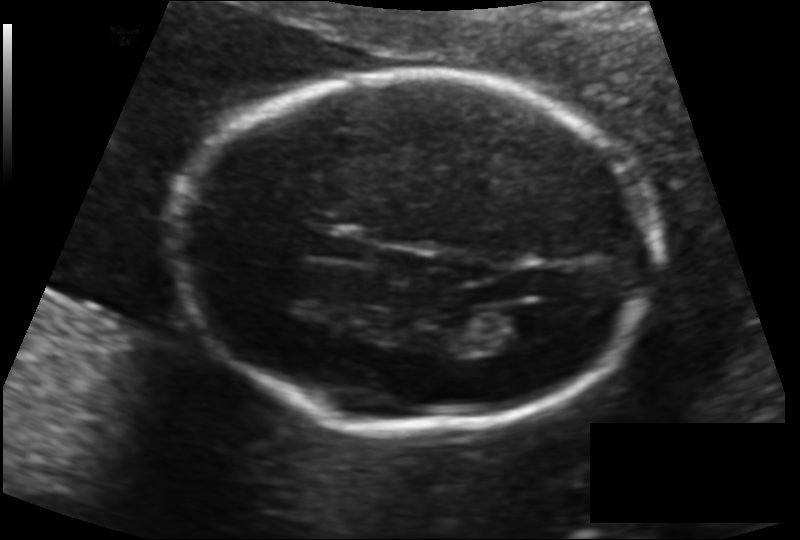
Fetal head ultrasound. Image width: 107.4 mm. Where is the lateral ventricle?

Lateral ventricle bounding box: [477,301,546,353]